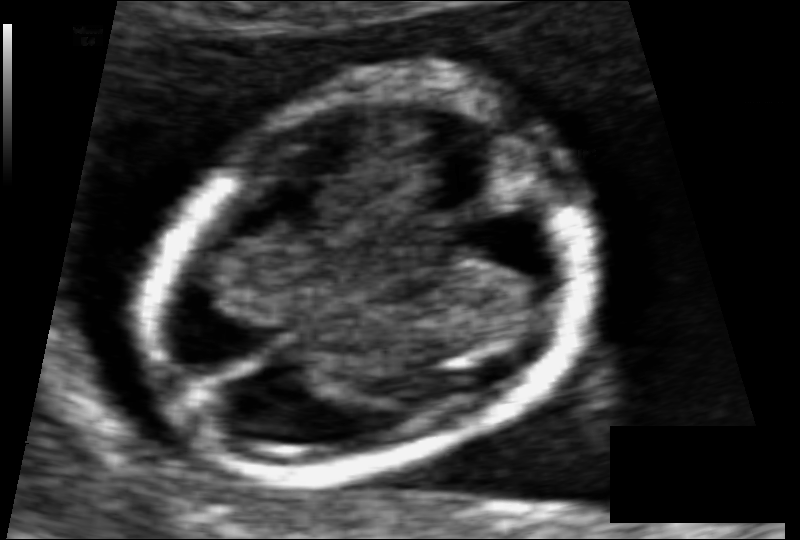
Fetal head ultrasound. Image width: 49.2 mm. Locate the fetal head and, if visible, the cavum septum pellucidum (CSP) and lateral ventricle (LV). Give bounding boxes as [x1,y1,x2,y2].

Head: [143,87,586,477]